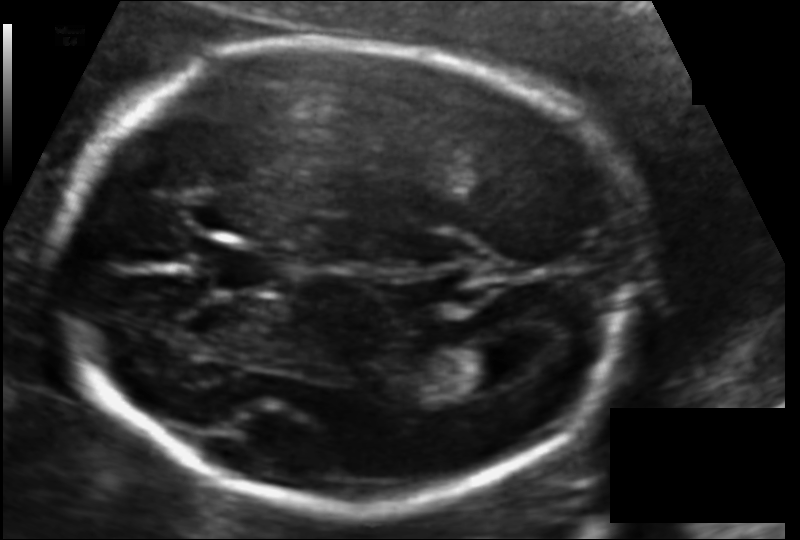
What is the fetal head circumference? Image width is 92.7 mm.

197.9 mm